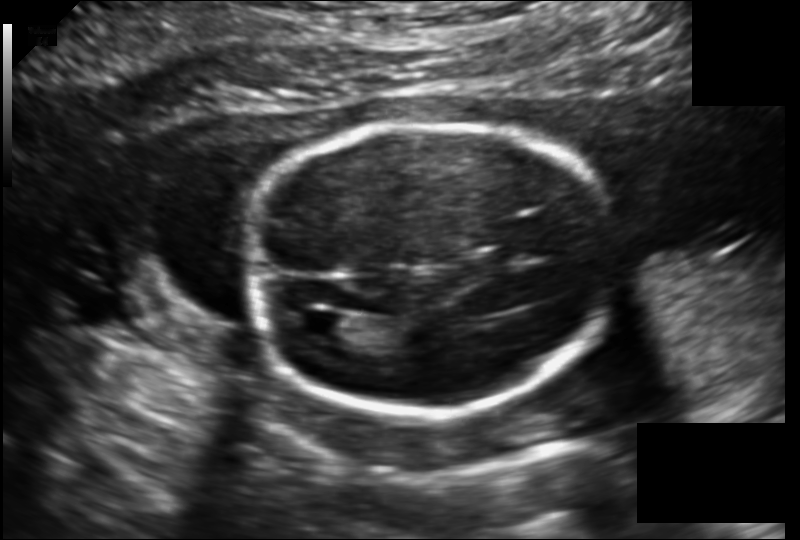
In this fetal head ultrasound, give the bounding box of the lateral ventricle. Image width: 119.0 mm.

[297,308,351,344]